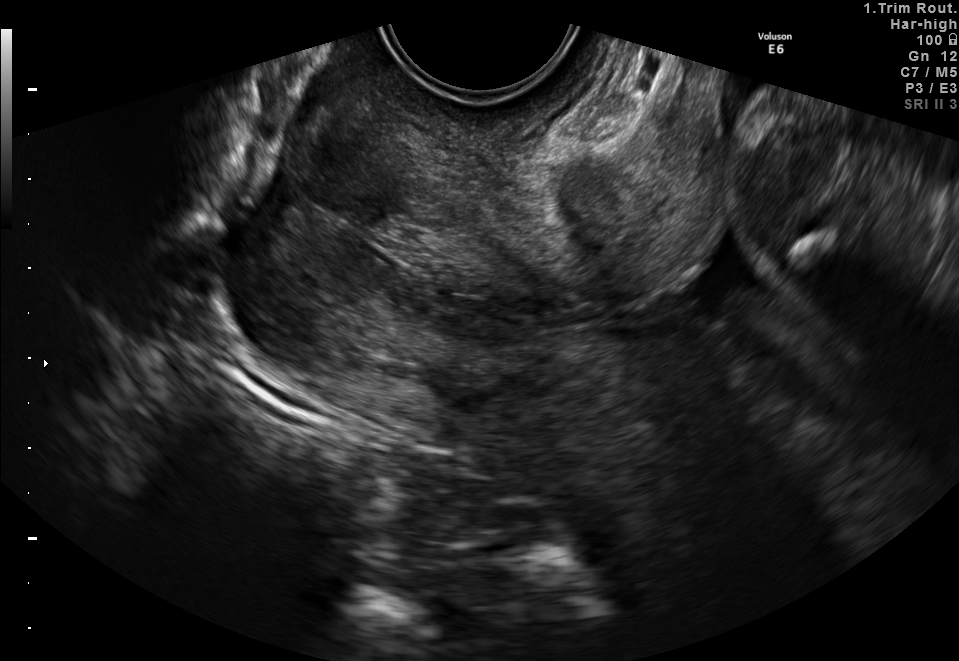
Identify the standard plane in this ultrasound image: fetal abdomen, fetal brain, fetal femur, fetal thorax, maternal cervix, or other. If it's fetal brain and one of the three standard brain planes (trans-thalamic, trans-cerebellum, trans-ventricular), name which.

Maternal cervix